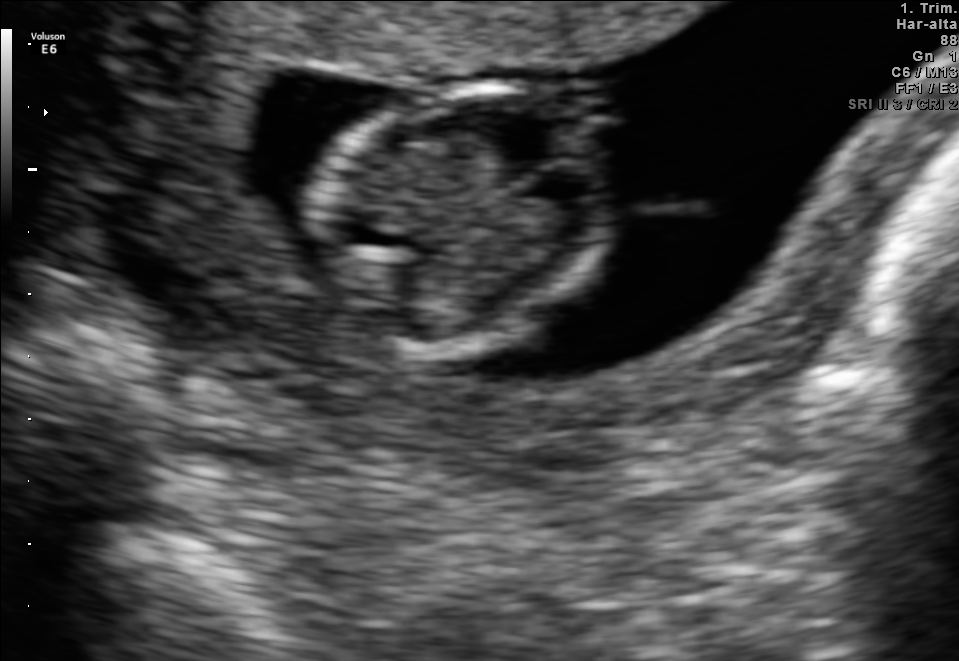
In this fetal brain, trans-thalamic plane, give bounding boxes for the head outline, cavum septum pellucidum (CSP), and lateral ventricle (LV), where visible.

Head: [302,87,615,348]